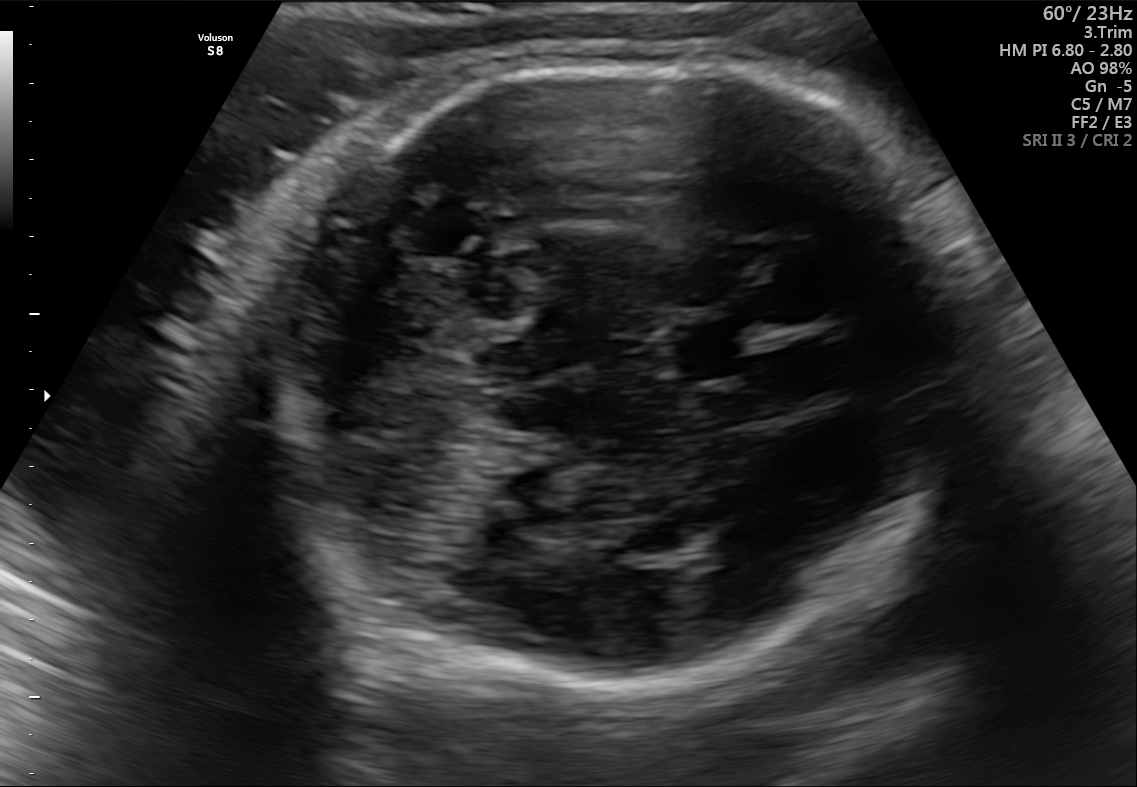
In this fetal brain, trans-cerebellum plane, give the bounding box of the fetal head.

[263,58,964,681]